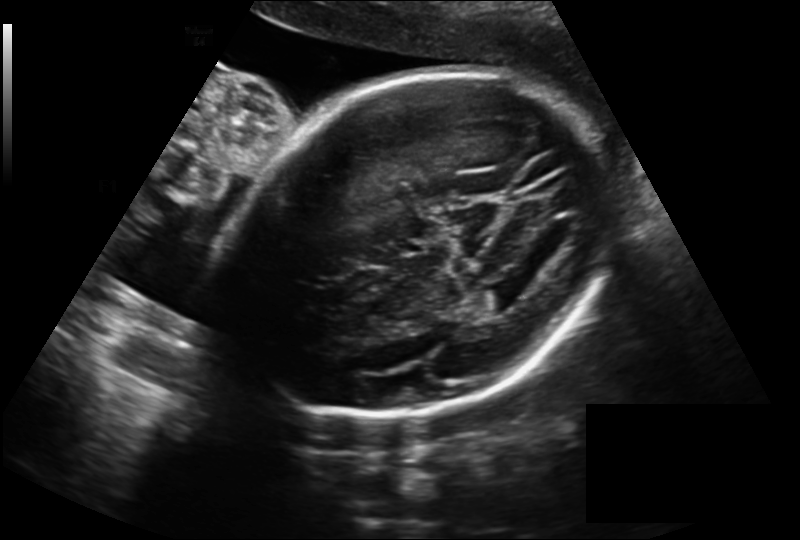
From this fetal ultrasound, estimate the head circumference (image width 179.9 mm).

Head circumference: 260.6 mm.